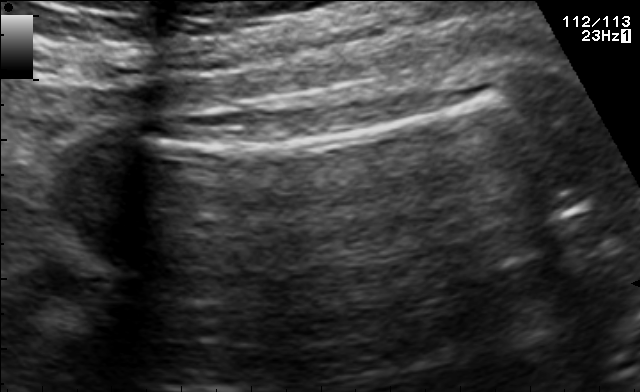
Which standard ultrasound plane is shown: fetal abdomen, fetal brain, fetal femur, fetal thorax, maternal cervix, or other? If it's fetal brain and one of the three standard brain planes (trans-thalamic, trans-cerebellum, trans-ventricular), name which.

Fetal femur